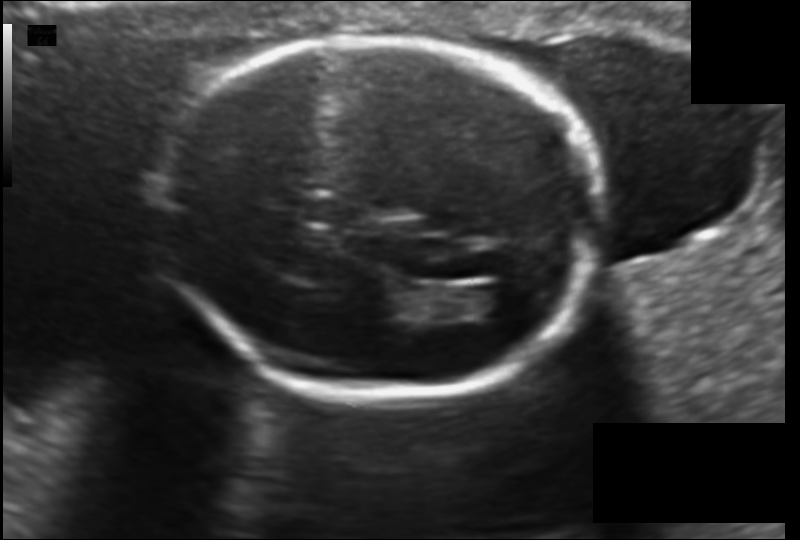
Fetal head ultrasound. Image width: 104.2 mm. Locate the fetal head.

Head: [158,39,598,398]